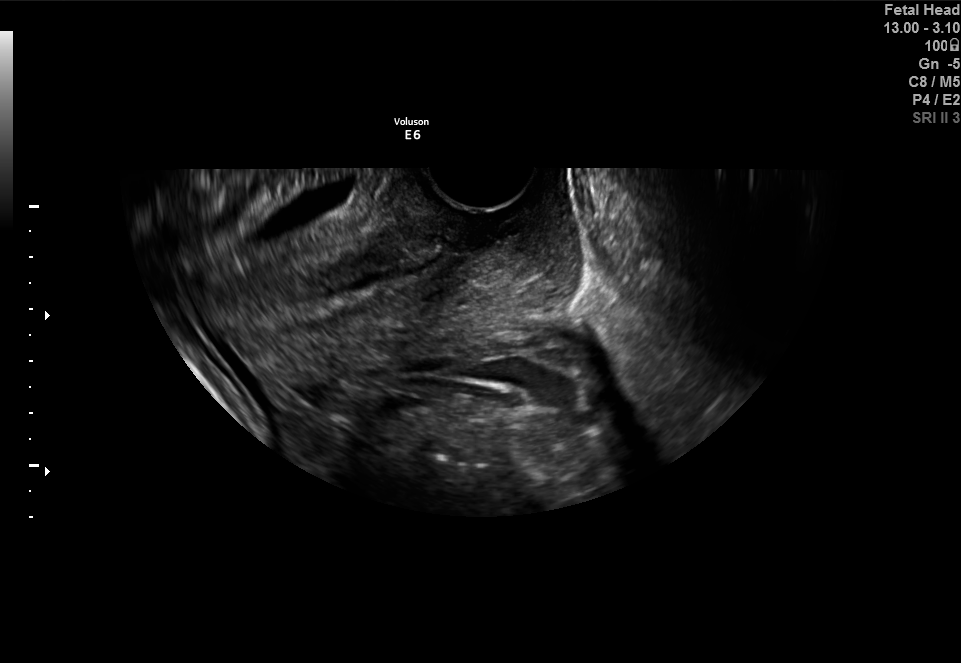
Identify the standard plane in this ultrasound image: fetal abdomen, fetal brain, fetal femur, fetal thorax, maternal cervix, or other. If it's fetal brain and one of the three standard brain planes (trans-thalamic, trans-cerebellum, trans-ventricular), name which.

Maternal cervix